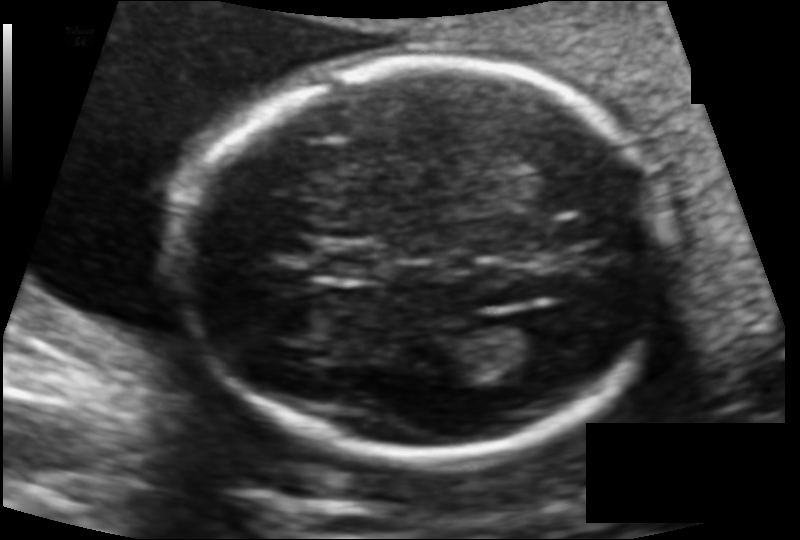
What is the fetal head circumference? Image width is 91.4 mm.

164.4 mm